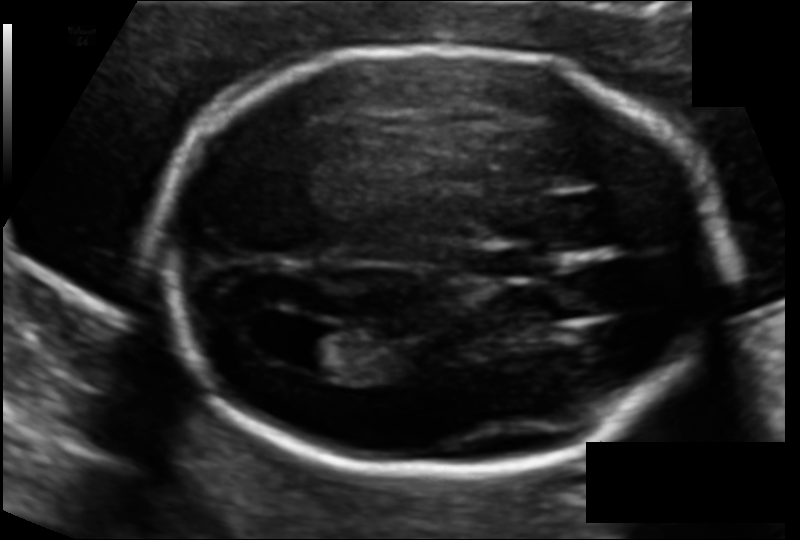
Fetal head ultrasound. Image width: 89.4 mm. Where is the fetal head?

Head bounding box: [164,48,724,469]